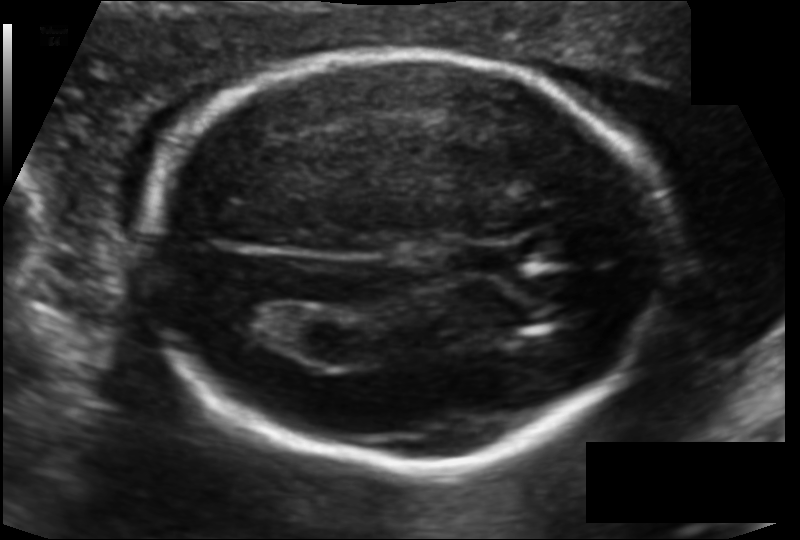
Estimate the fetal head circumference from this 2D ultrasound. Image width: 91.7 mm.

Head circumference: 174.2 mm.